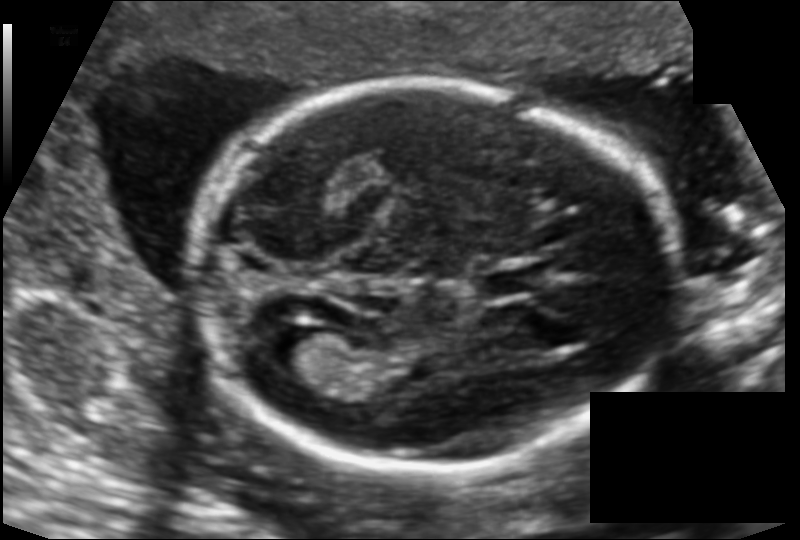
Fetal head ultrasound. Image width: 98.8 mm. Locate the cavum septum pellucidum.

CSP: [483,263,543,300]